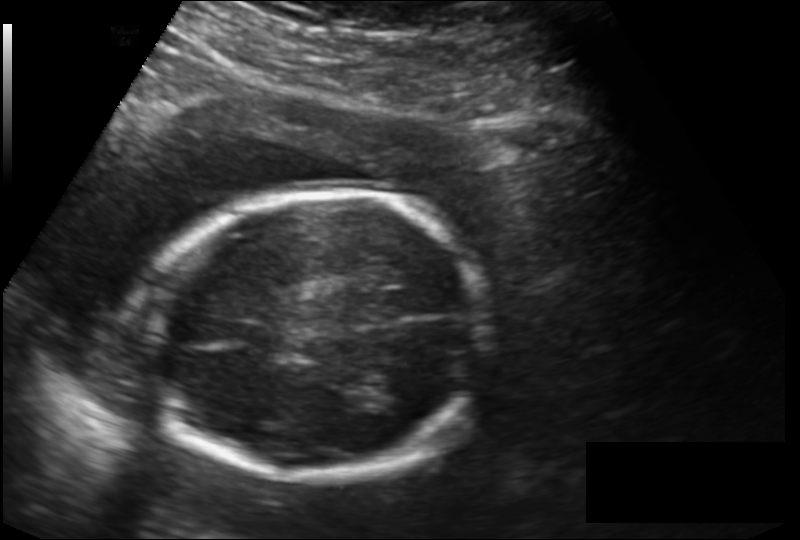
Fetal head ultrasound. Image width: 133.1 mm. Locate the fetal head.

Head: [138,193,485,476]